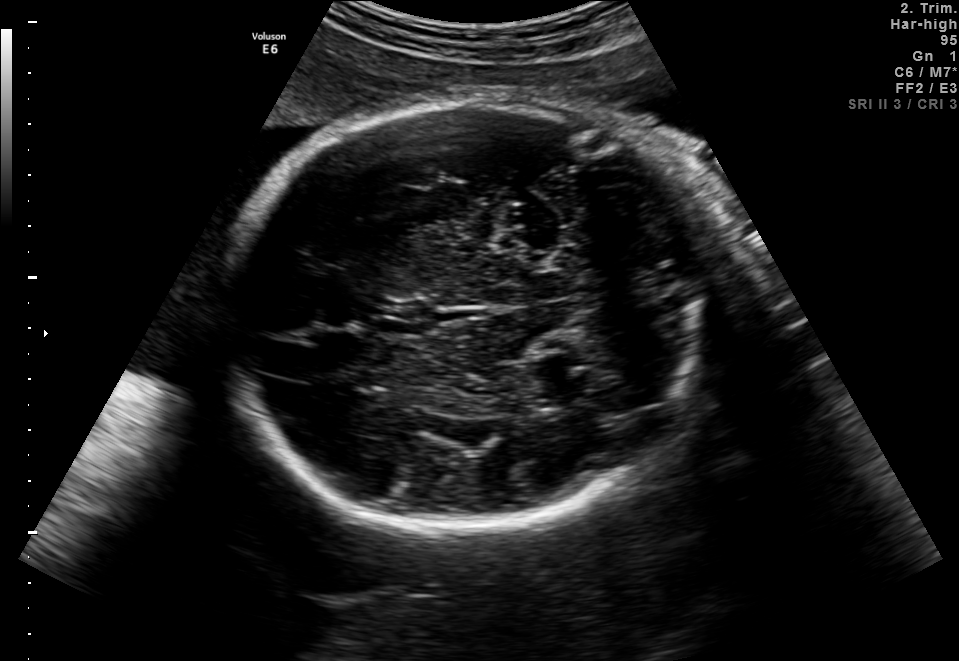
Fetal brain, trans-thalamic plane. Locate the fetal head.

Head: [223,98,712,531]